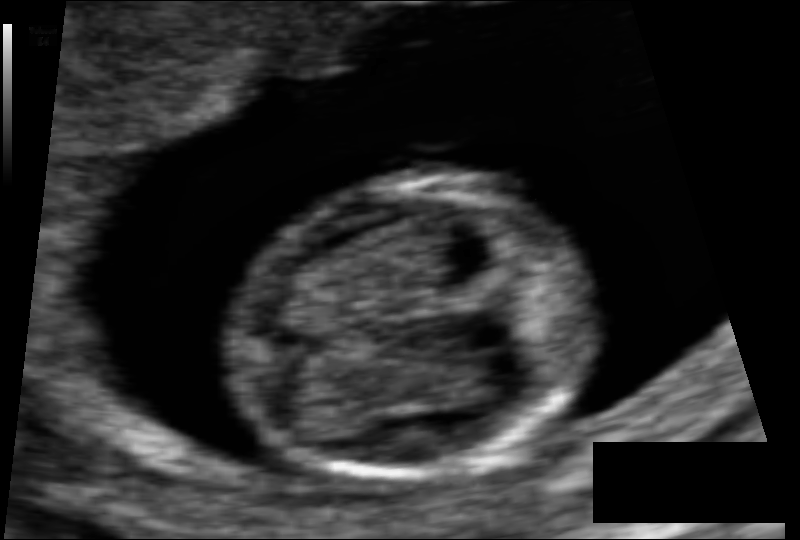
Estimate the fetal head circumference from this 2D ultrasound. Image width: 51.5 mm.

Head circumference: 69.9 mm.